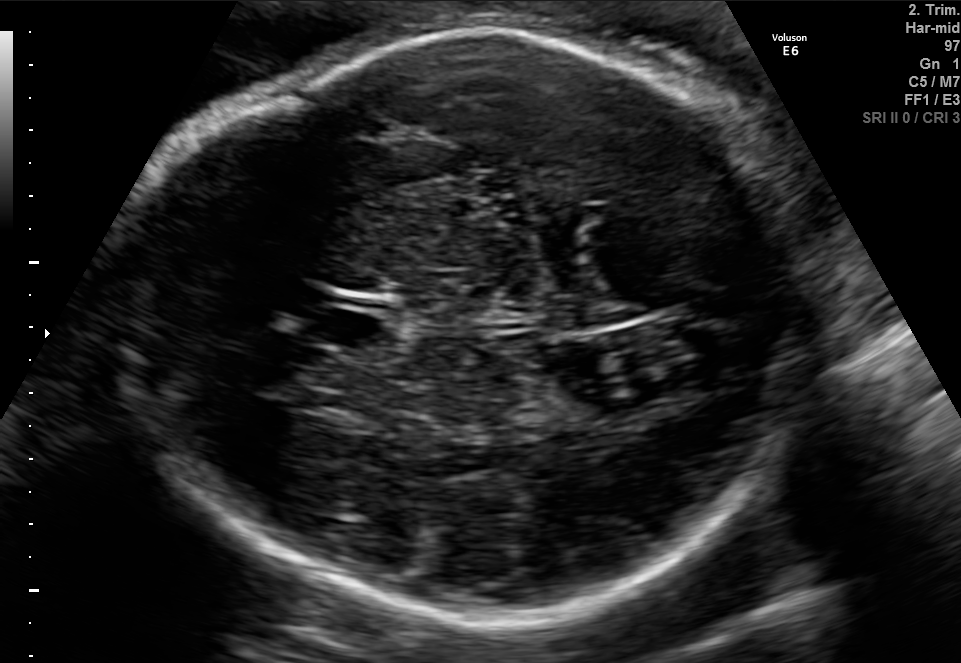
In this fetal brain, trans-thalamic plane, give bounding boxes for the head outline, cavum septum pellucidum (CSP), and lateral ventricle (LV), where visible.

Head: [112,29,835,630]
CSP: [303,300,388,354]